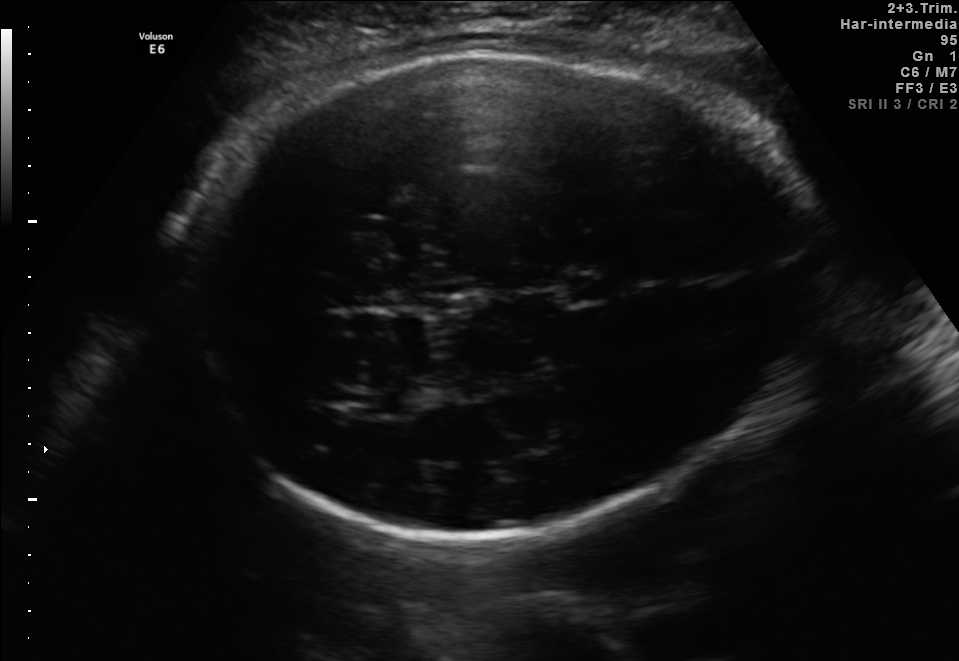
Which standard ultrasound plane is shown: fetal abdomen, fetal brain, fetal femur, fetal thorax, maternal cervix, or other? If it's fetal brain and one of the three standard brain planes (trans-thalamic, trans-cerebellum, trans-ventricular), name which.

Fetal brain (trans-thalamic plane)